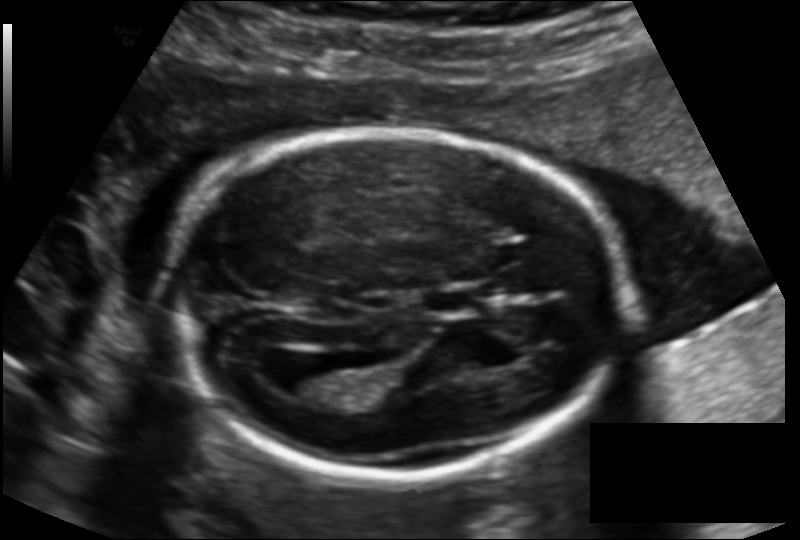
What is the fetal head circumference? Image width is 109.0 mm.

181.4 mm